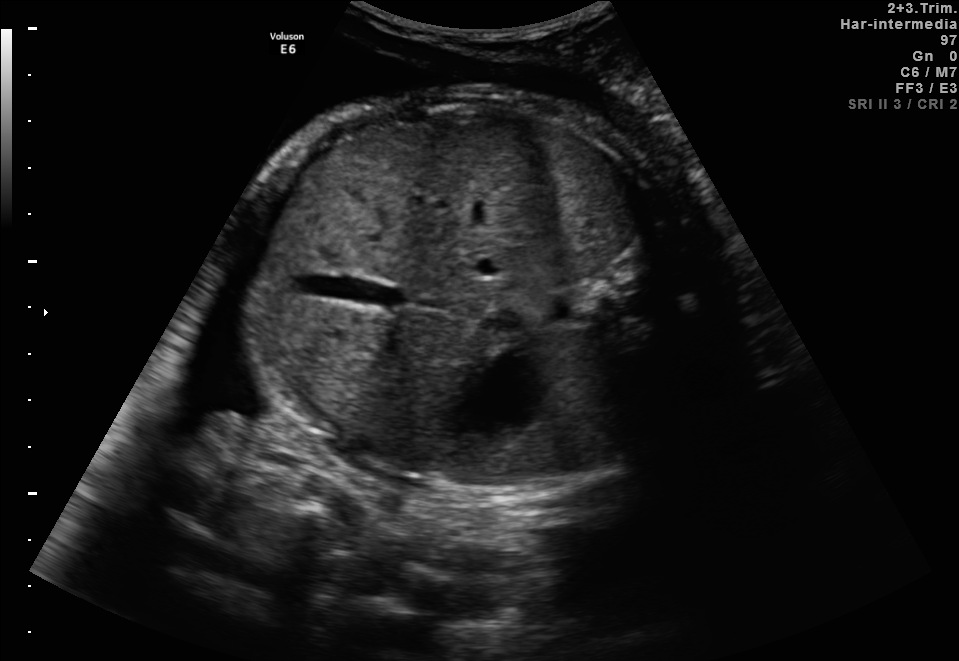
Classify this ultrasound image as one of these — fetal abdomen, fetal brain, fetal femur, fetal thorax, maternal cervix, or other. If it's fetal brain and one of the three standard brain planes (trans-thalamic, trans-cerebellum, trans-ventricular), name which.

Fetal abdomen